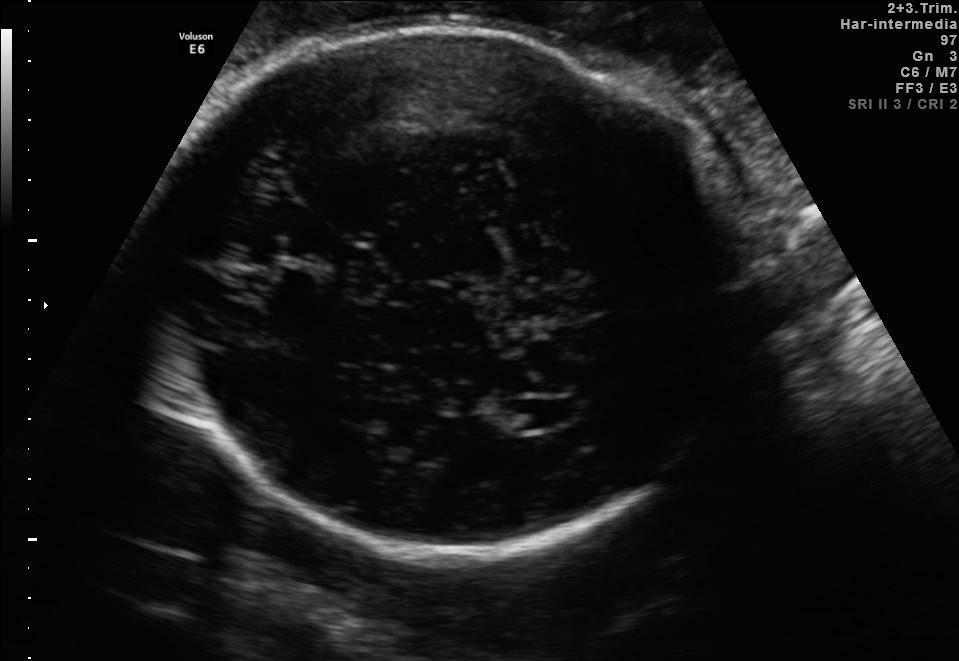
Fetal brain, trans-ventricular plane. Where is the lateral ventricle?

Lateral ventricle bounding box: [510,389,584,431]